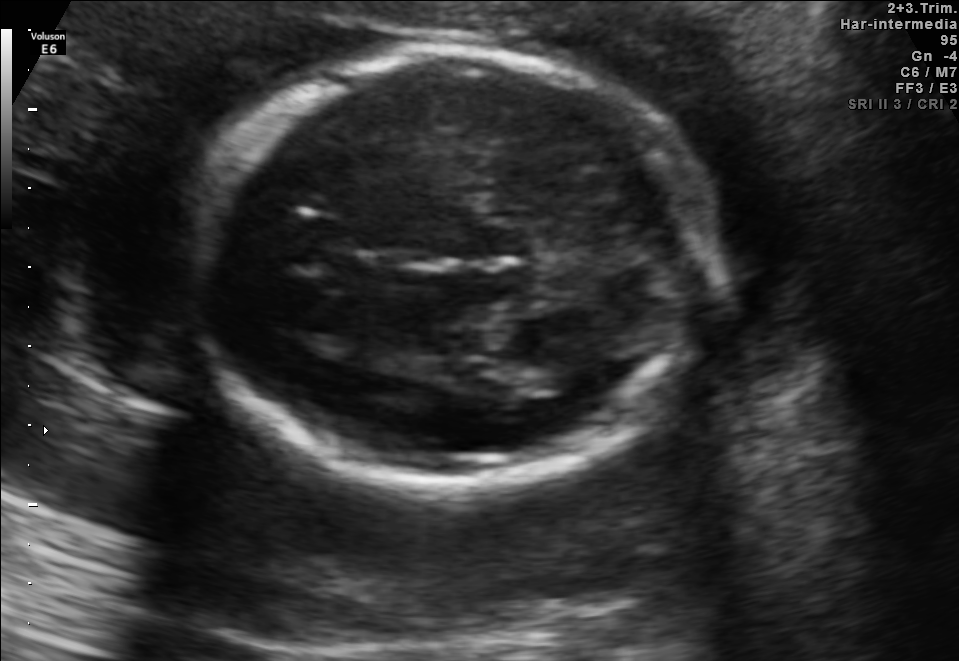
Fetal brain, trans-thalamic plane. Where is the fetal head?

Head bounding box: [194,46,709,485]